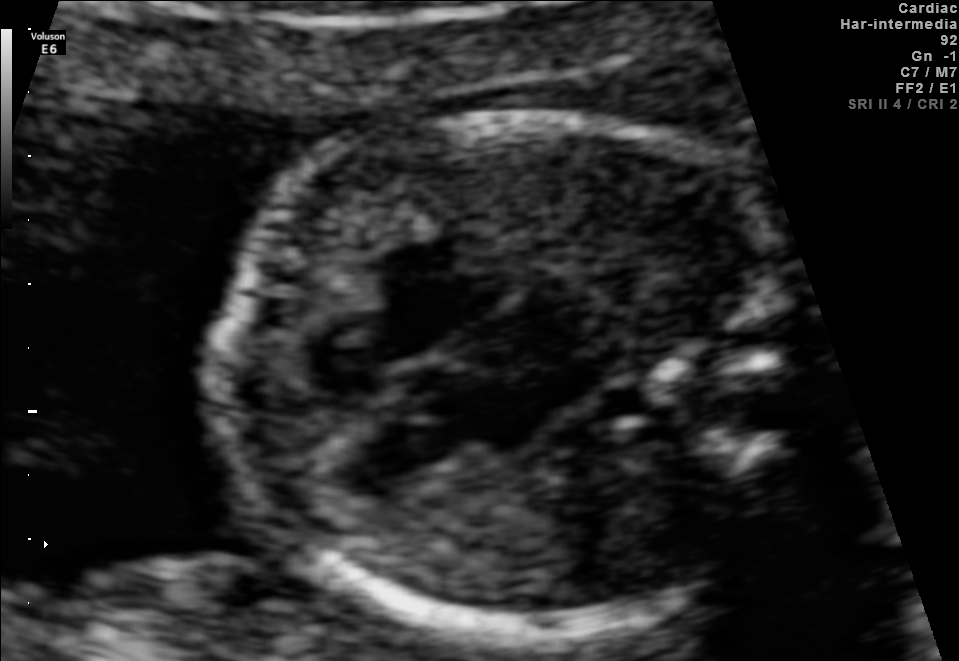
Which standard ultrasound plane is shown: fetal abdomen, fetal brain, fetal femur, fetal thorax, maternal cervix, or other? If it's fetal brain and one of the three standard brain planes (trans-thalamic, trans-cerebellum, trans-ventricular), name which.

Fetal thorax